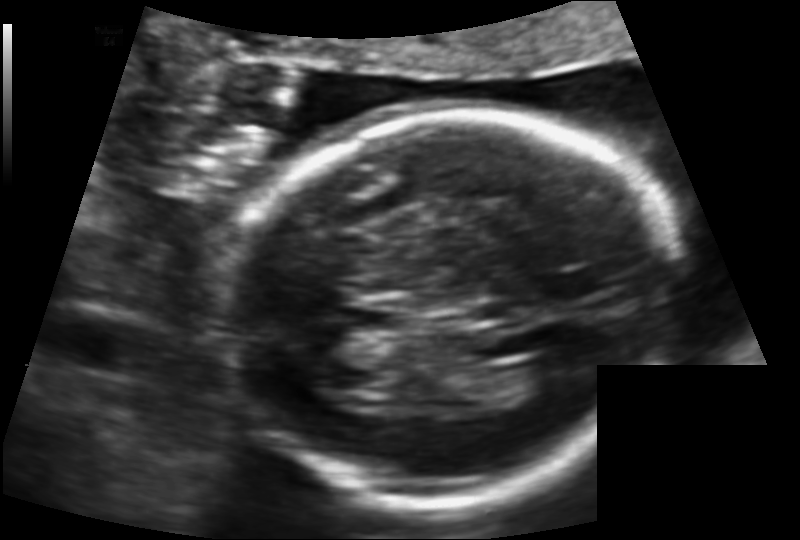
Fetal head ultrasound. Image width: 97.9 mm. Where is the fetal head?

Head bounding box: [228,111,672,504]